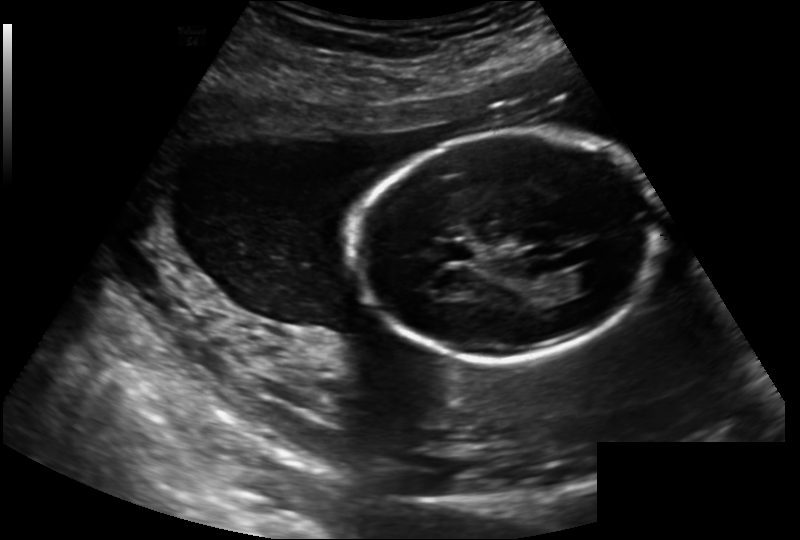
Fetal head ultrasound. Image width: 161.7 mm. Locate the fetal head.

Head: [354,131,665,359]